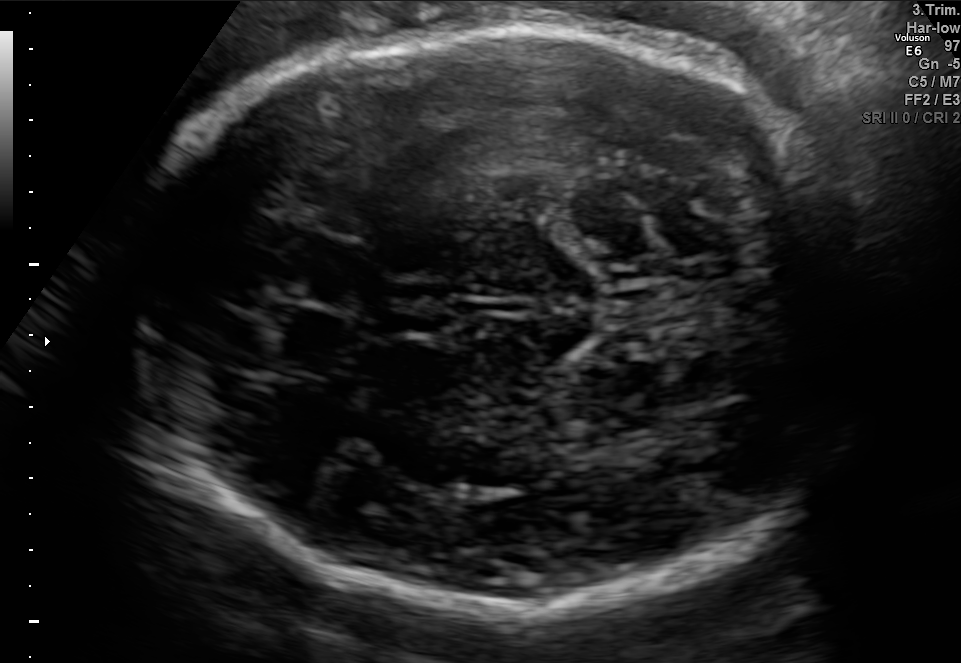
Fetal brain, trans-thalamic plane. Give [x1,y1,x2,y2] bounding boxes for each visible structure among: fetal head, CSP, LV.

Head: [126,26,865,617]